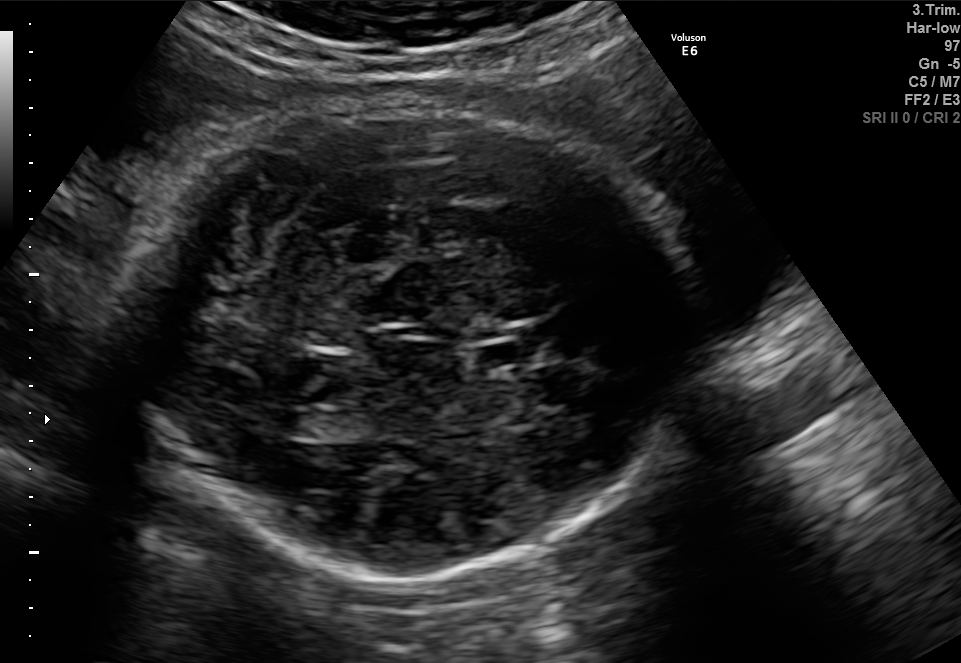
Fetal brain, trans-ventricular plane. Locate the fetal head and, if visible, the cavum septum pellucidum (CSP) and lateral ventricle (LV). Give bounding boxes as [x1,y1,x2,y2].

Head: [127,101,701,582]
CSP: [469,339,526,374]
Lateral ventricle: [262,409,310,436]